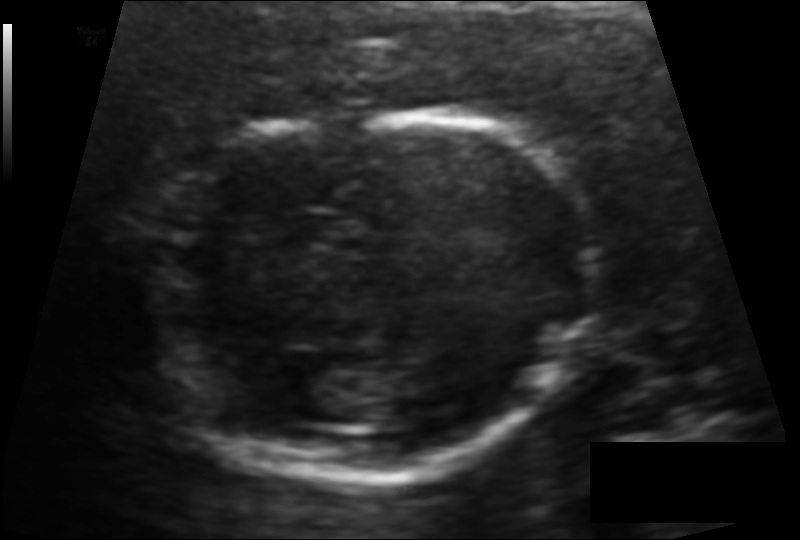
What is the fetal head circumference? Image width is 81.2 mm.

132.5 mm